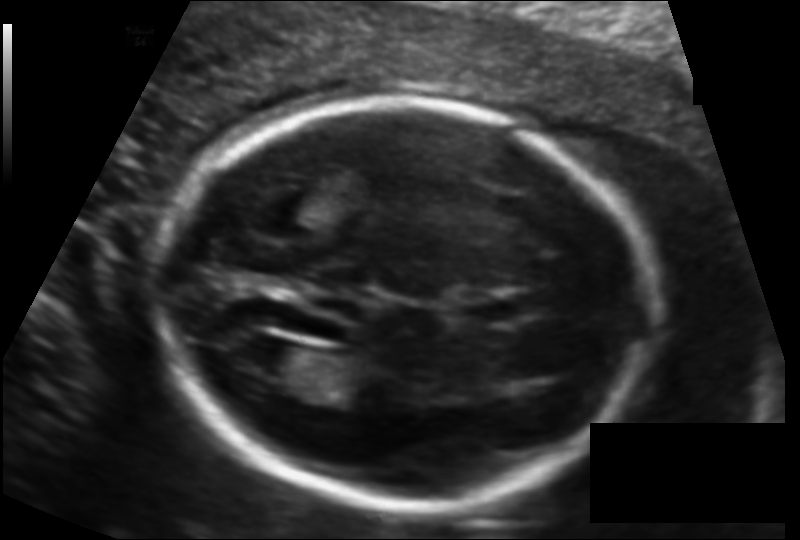
In this fetal head ultrasound, give the bounding box of the cavum septum pellucidum. Image width: 98.9 mm.

[463,290,523,328]